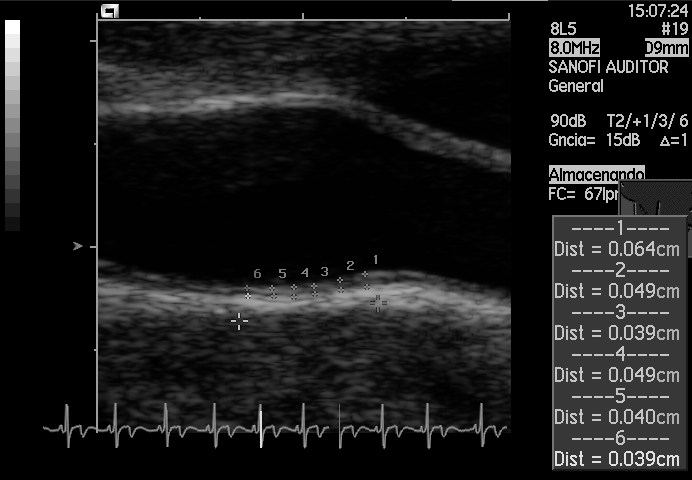
This is a 2D ultrasound frame. Does it show fetal abdomen, fetal brain, fetal femur, fetal thorax, maternal cervix, or other? If it's fetal brain and one of the three standard brain planes (trans-thalamic, trans-cerebellum, trans-ventricular), name which.

Other